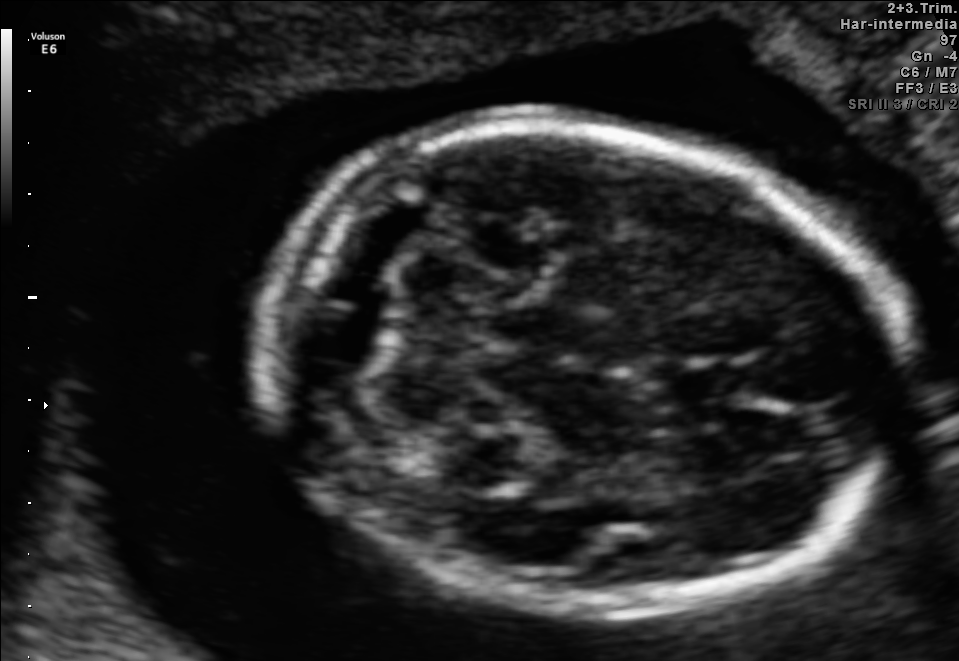
Fetal brain, trans-cerebellum plane. Give [x1,y1,x2,y2] bounding boxes for each visible structure among: fetal head, CSP, LV.

Head: [260,127,909,614]
CSP: [663,355,752,407]